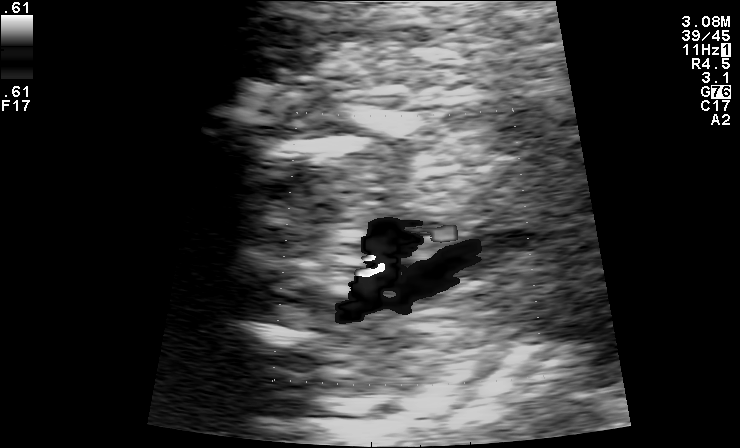
This is a 2D ultrasound frame. Does it show fetal abdomen, fetal brain, fetal femur, fetal thorax, maternal cervix, or other? If it's fetal brain and one of the three standard brain planes (trans-thalamic, trans-cerebellum, trans-ventricular), name which.

Other